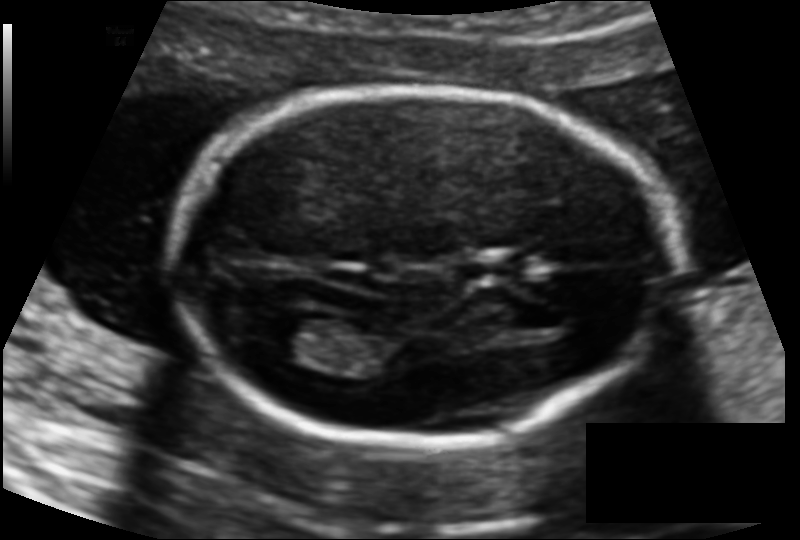
Fetal head ultrasound. Image width: 91.5 mm. Where is the cavum septum pellucidum?

CSP bounding box: [453,255,517,285]